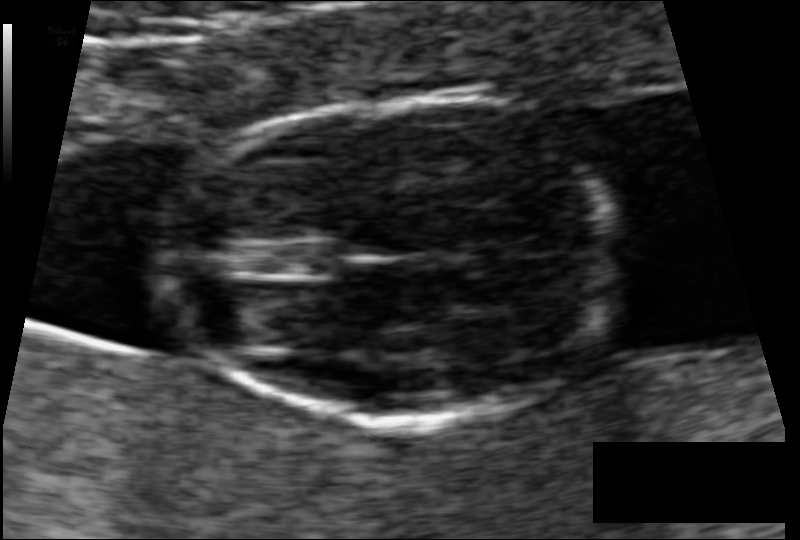
From this fetal ultrasound, estimate the head circumference (image width 49.5 mm).

Head circumference: 77.4 mm.